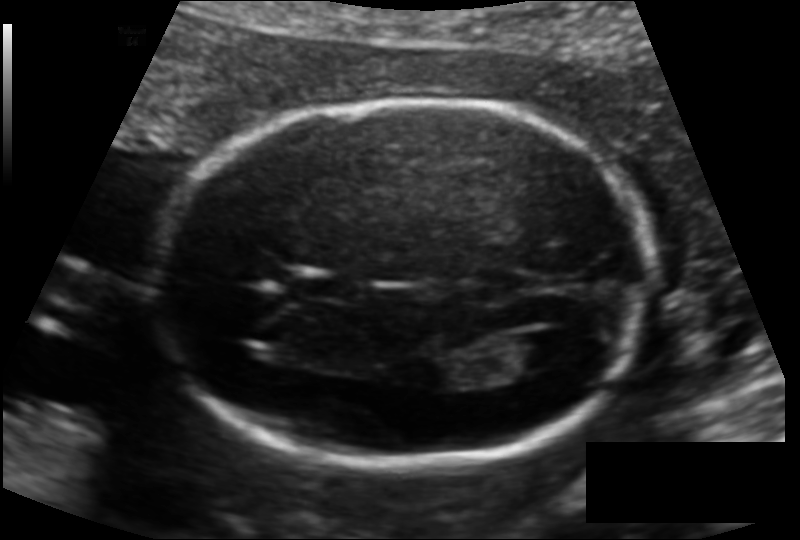
Estimate the fetal head circumference from this 2D ultrasound. Image width: 102.6 mm.

Head circumference: 178.0 mm.